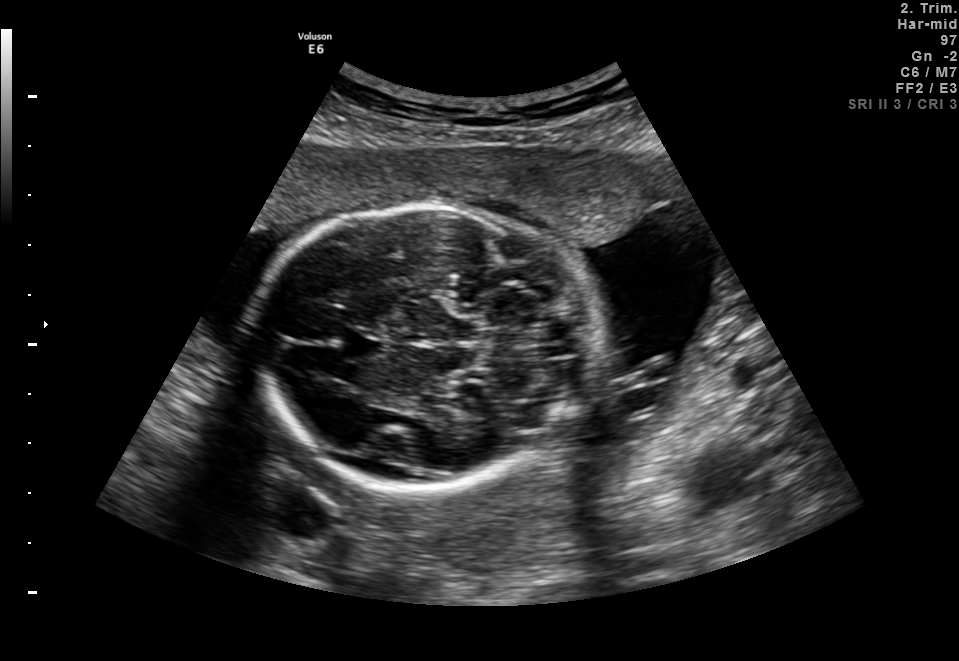
In this fetal brain, trans-cerebellum plane, give bounding boxes for the head outline, cavum septum pellucidum (CSP), and lateral ventricle (LV), where visible.

Head: [254,202,595,491]
CSP: [341,327,383,359]